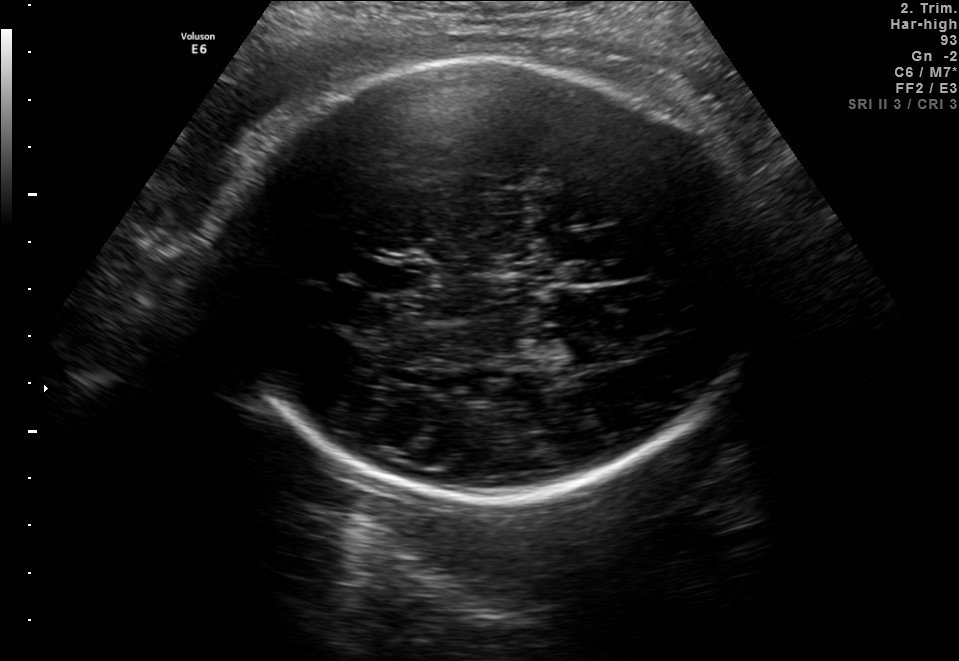
Fetal brain, trans-thalamic plane. Where is the cavum septum pellucidum?

CSP bounding box: [355,259,409,295]